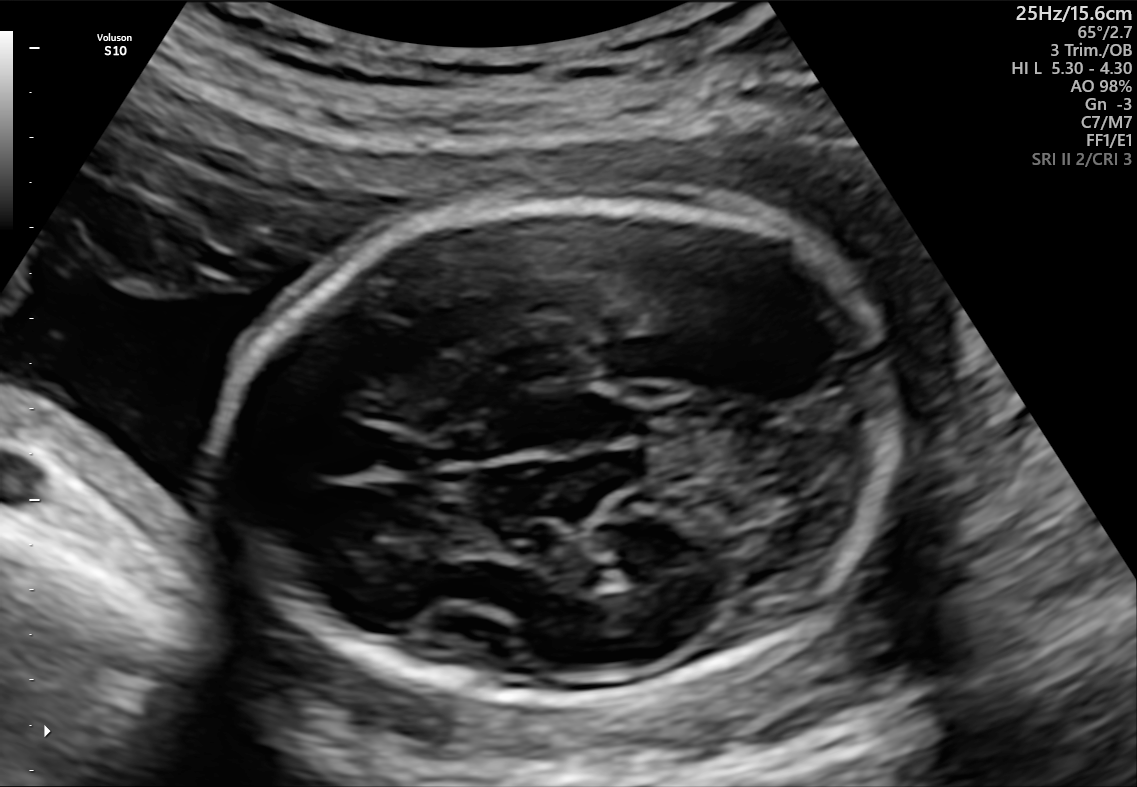
Fetal brain, trans-thalamic plane. Locate the fetal head.

Head: [225,195,898,708]